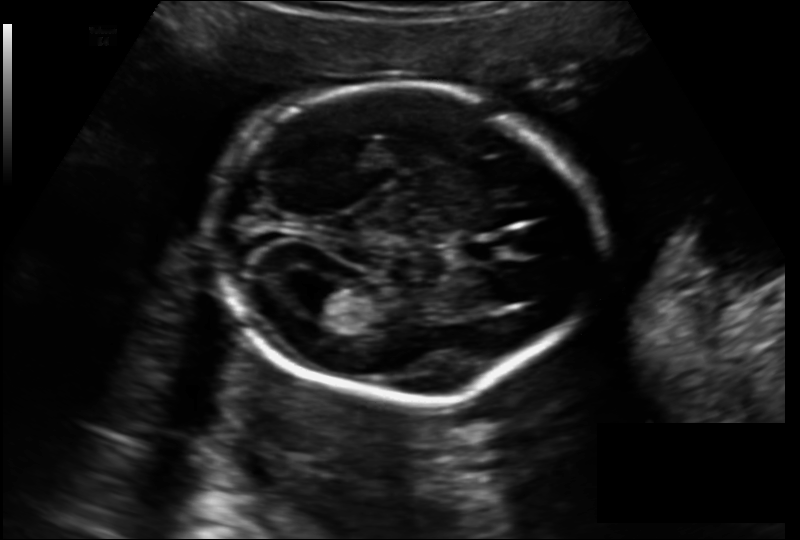
From this fetal ultrasound, estimate the head circumference (image width 125.9 mm).

Head circumference: 180.6 mm.